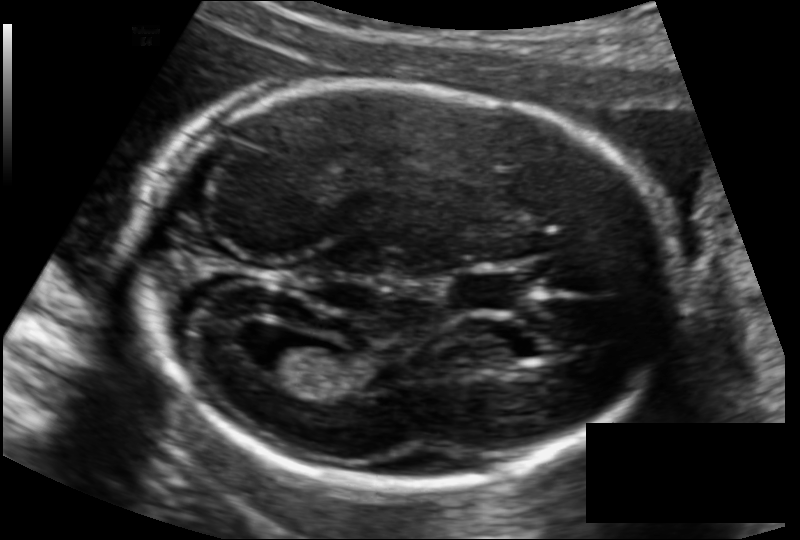
Fetal head ultrasound. Image width: 97.7 mm. Where is the fetal head?

Head bounding box: [138,87,669,484]